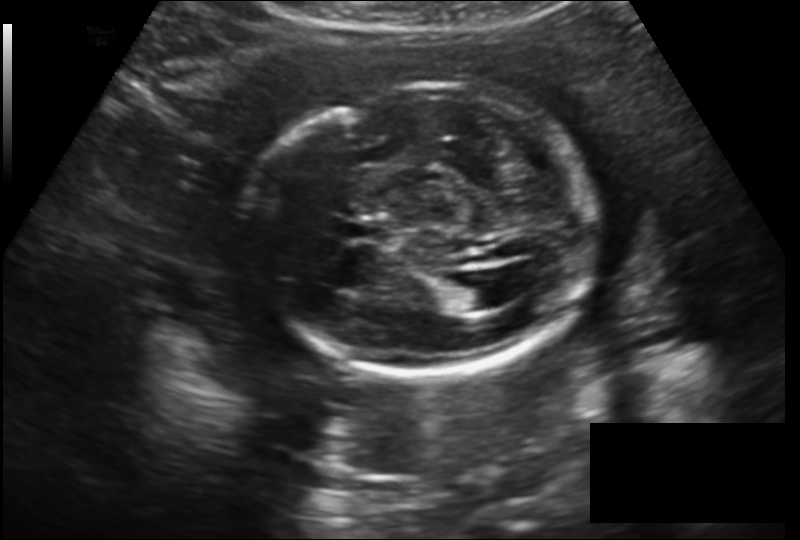
Fetal head ultrasound. Image width: 145.7 mm. Where is the lateral ventricle?

Lateral ventricle bounding box: [449,278,499,312]